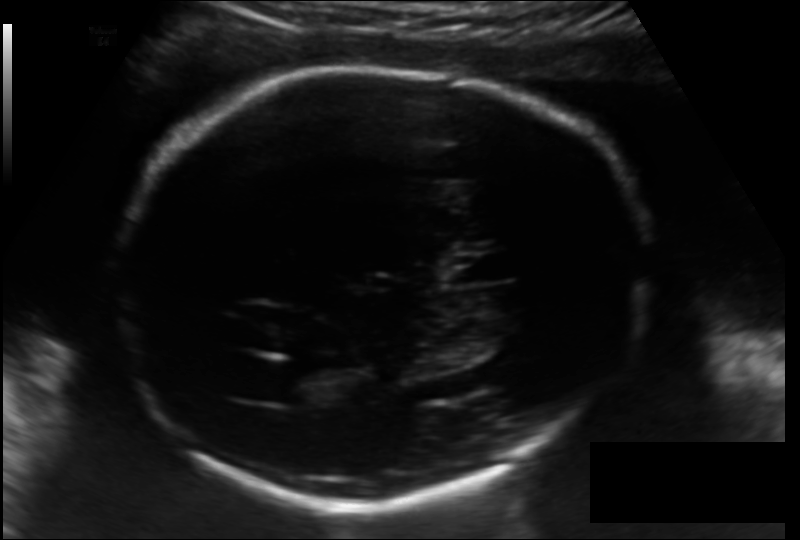
Estimate the fetal head circumference from this 2D ultrasound.

Head circumference: 244.7 mm (image width 125.8 mm).